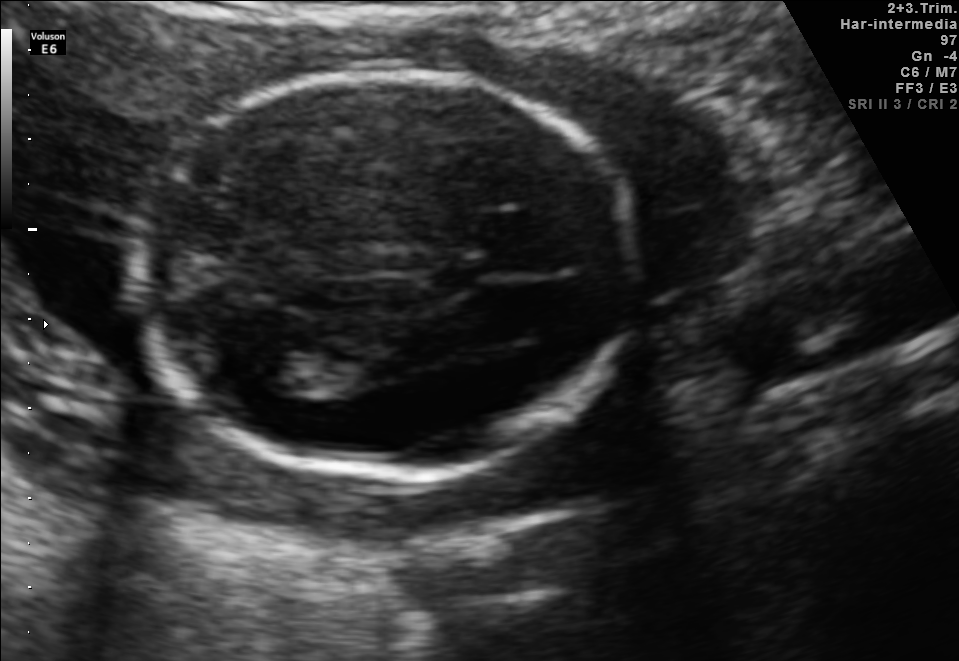
In this fetal brain, trans-ventricular plane, give bounding boxes for the head outline, cavum septum pellucidum (CSP), and lateral ventricle (LV), where visible.

Head: [124,65,647,484]